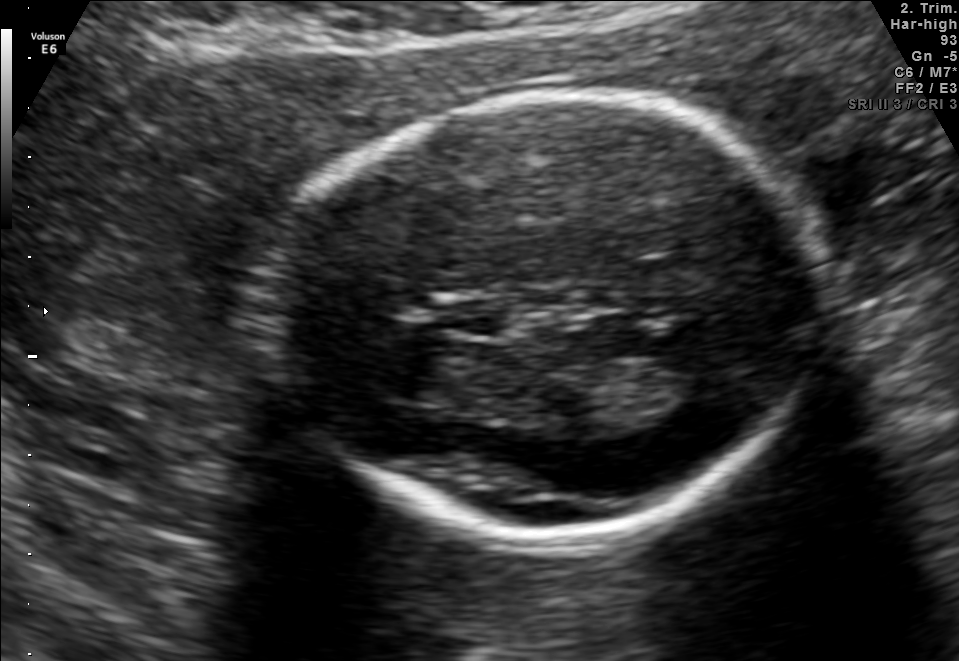
Fetal brain, trans-thalamic plane. Locate the fetal head and, if visible, the cavum septum pellucidum (CSP) and lateral ventricle (LV). Give bounding boxes as [x1,y1,x2,y2].

Head: [268,93,819,538]
CSP: [444,299,514,336]